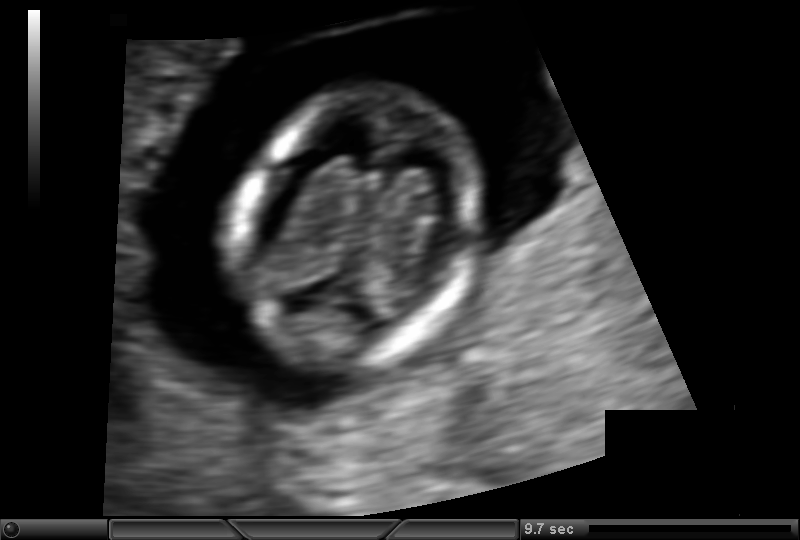
What is the fetal head circumference? Image width is 73.8 mm.

78.5 mm